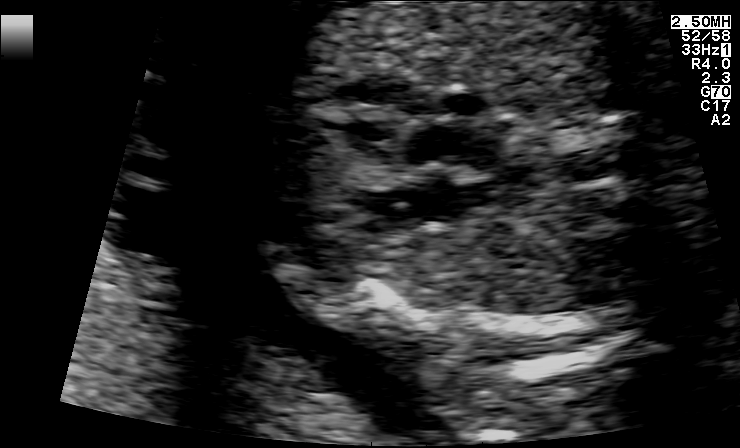
Classify this ultrasound image as one of these — fetal abdomen, fetal brain, fetal femur, fetal thorax, maternal cervix, or other. If it's fetal brain and one of the three standard brain planes (trans-thalamic, trans-cerebellum, trans-ventricular), name which.

Fetal thorax